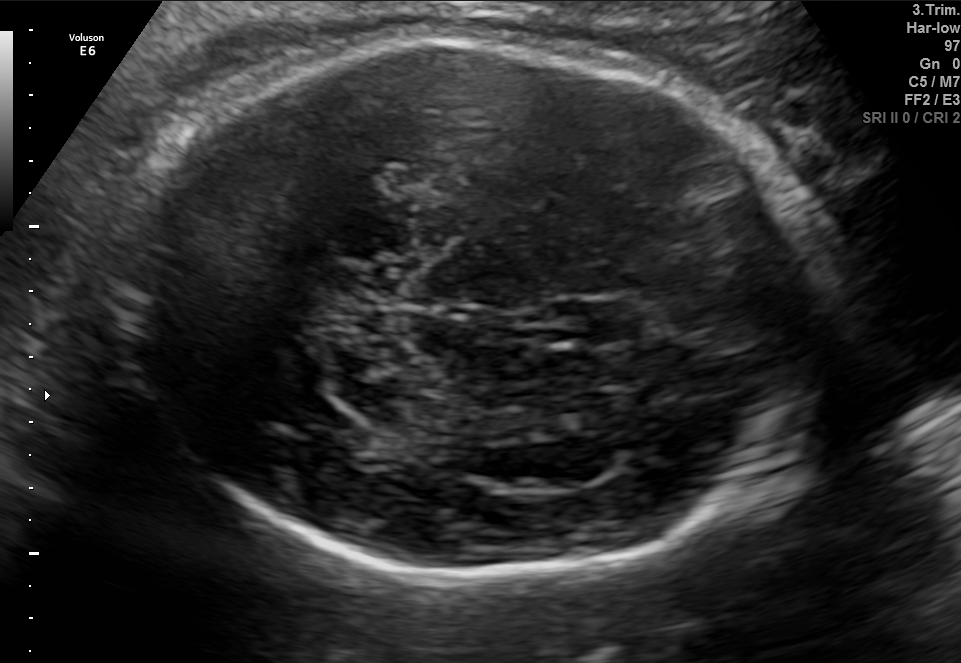
Fetal brain, trans-thalamic plane. Locate the fetal head.

Head: [116,40,845,575]